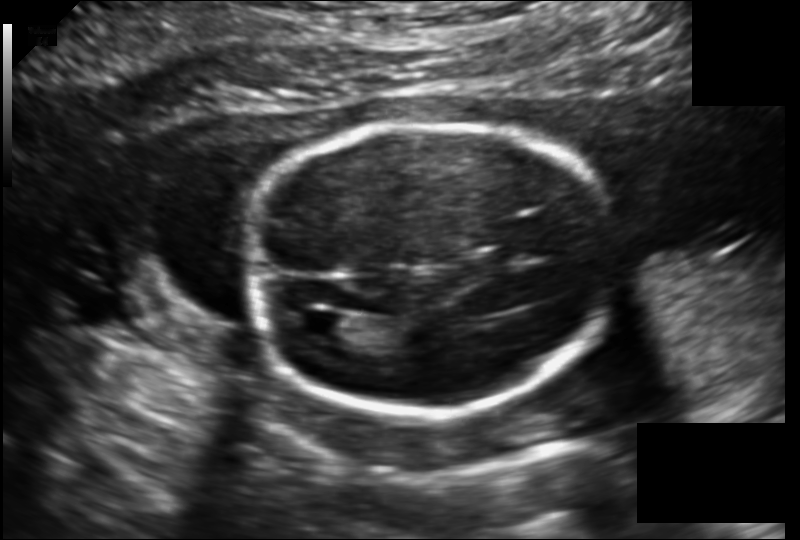
Fetal head ultrasound. Image width: 119.0 mm. Locate the fetal head and, if visible, the cavum septum pellucidum (CSP) and lateral ventricle (LV). Give bounding boxes as [x1,y1,x2,y2].

Head: [252,123,613,413]
Lateral ventricle: [297,308,351,344]